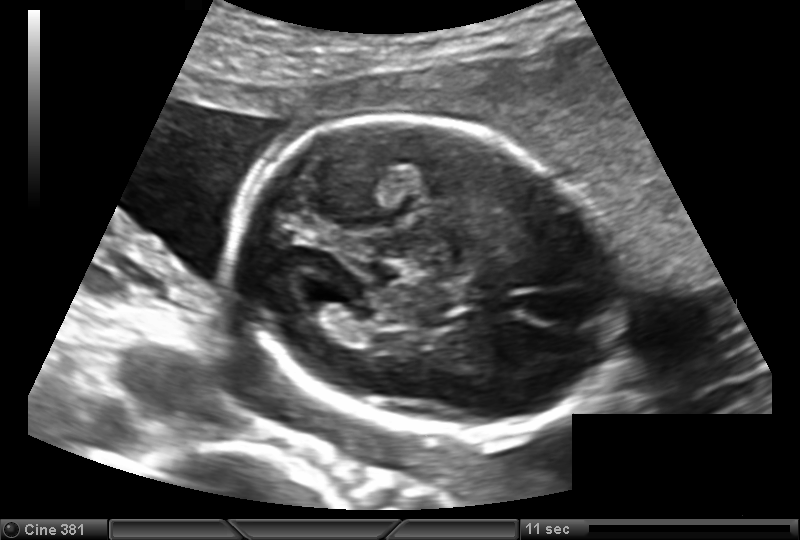
Fetal head ultrasound. Image width: 111.0 mm. Give [x1,y1,x2,y2] bounding boxes for each visible structure among: fetal head, CSP, LV.

Head: [234,119,620,439]
Lateral ventricle: [292,276,351,335]